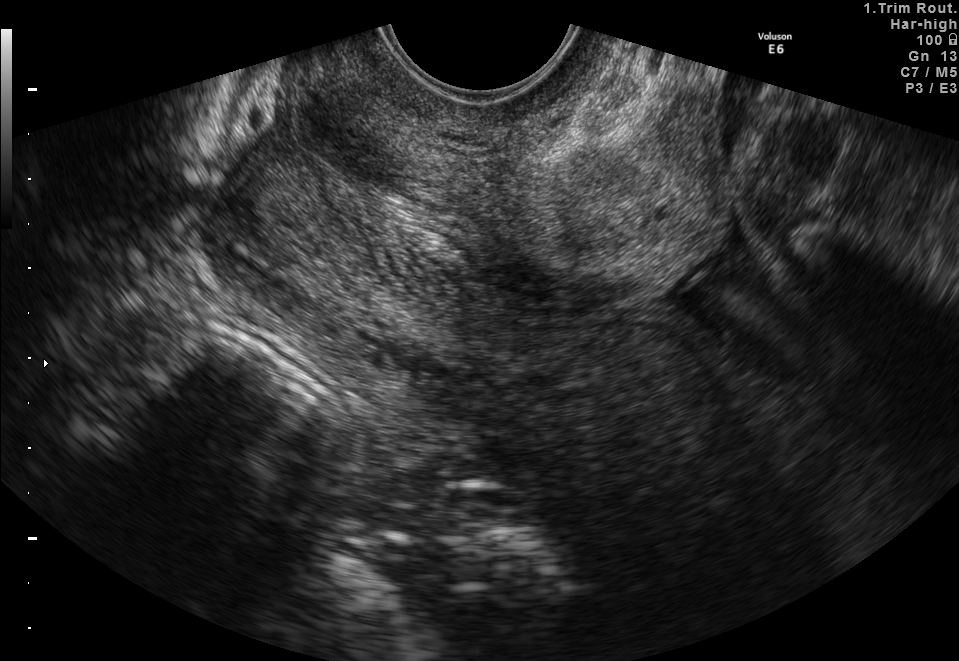
Identify the standard plane in this ultrasound image: fetal abdomen, fetal brain, fetal femur, fetal thorax, maternal cervix, or other. If it's fetal brain and one of the three standard brain planes (trans-thalamic, trans-cerebellum, trans-ventricular), name which.

Maternal cervix